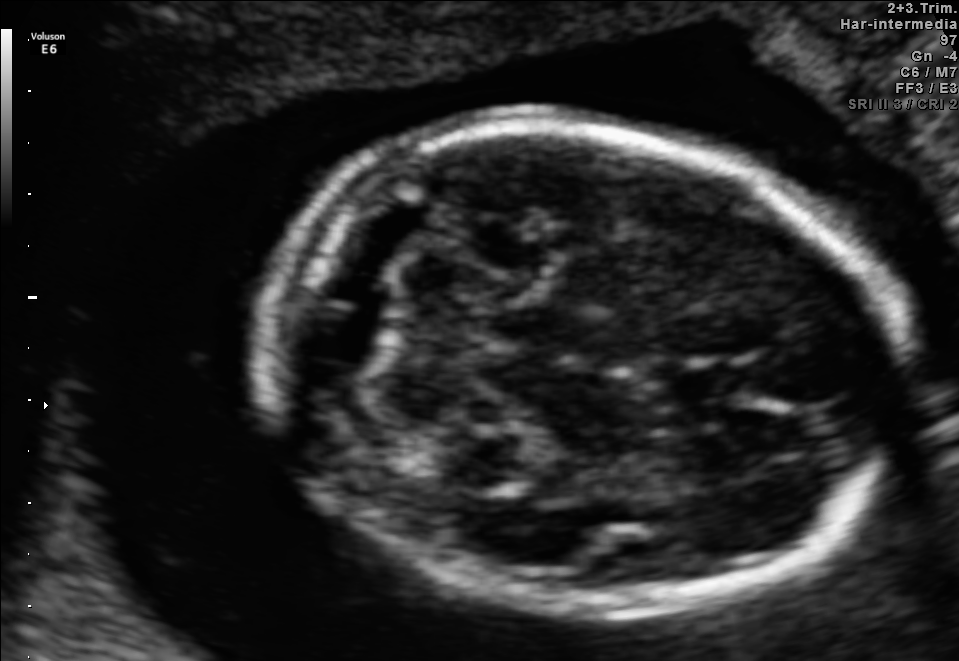
Fetal brain, trans-cerebellum plane. Locate the cavum septum pellucidum.

CSP: [663,355,752,407]